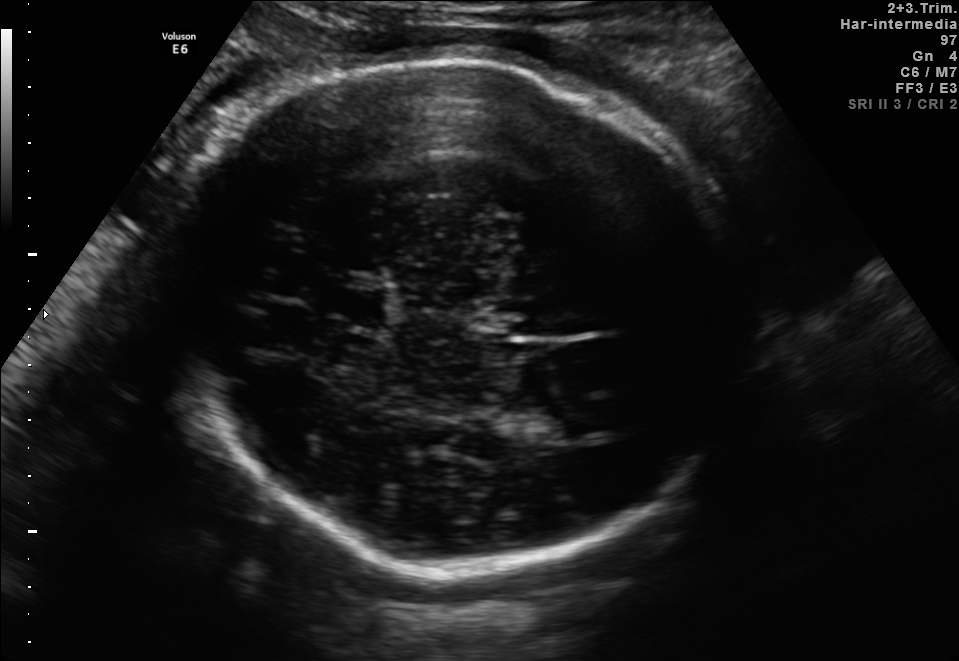
Fetal brain, trans-thalamic plane. Where is the fetal head?

Head bounding box: [157,56,734,563]